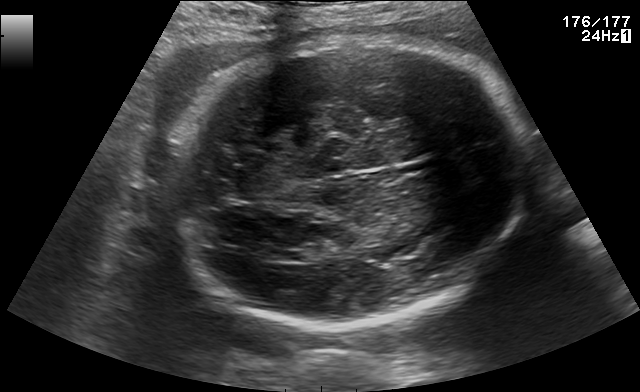
Fetal brain, trans-thalamic plane. Give [x1,y1,x2,y2] bounding boxes for each visible structure among: fetal head, CSP, LV.

Head: [164,37,527,321]
Lateral ventricle: [270,251,307,263]